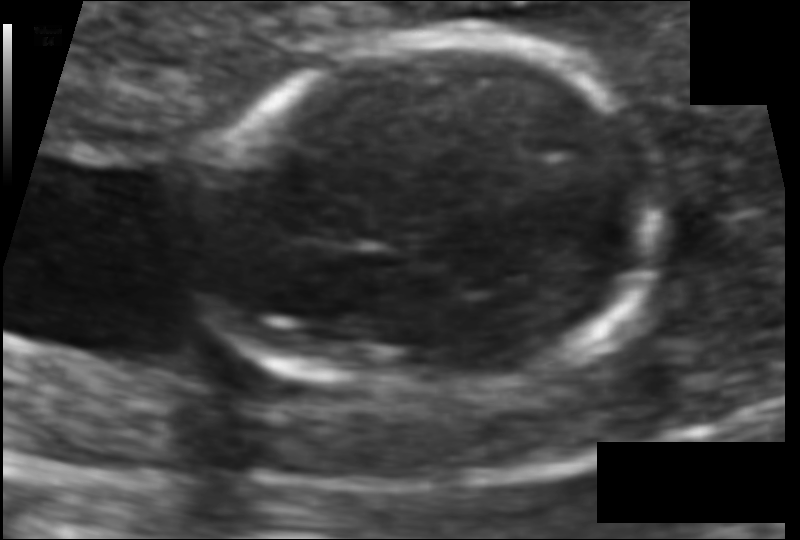
What is the fetal head circumference? Image width is 62.9 mm.

104.9 mm